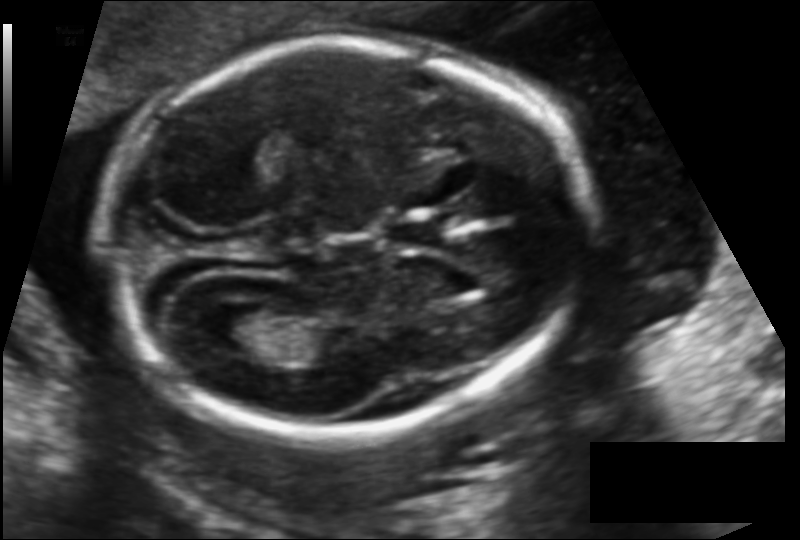
In this fetal head ultrasound, give the bounding box of the fetal head. Image width: 98.7 mm.

[100,42,593,428]